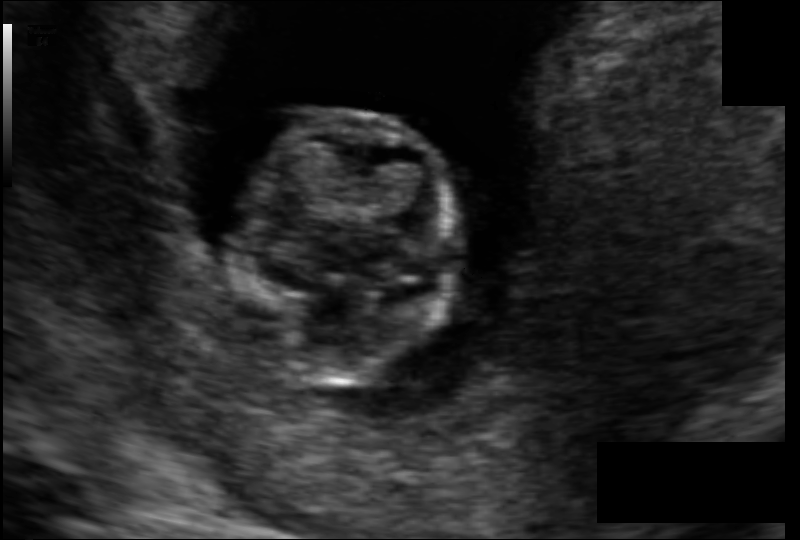
Fetal head ultrasound. Image width: 72.7 mm. Give [x1,y1,x2,y2] bounding boxes for each visible structure among: fetal head, CSP, LV.

Head: [237,110,458,387]